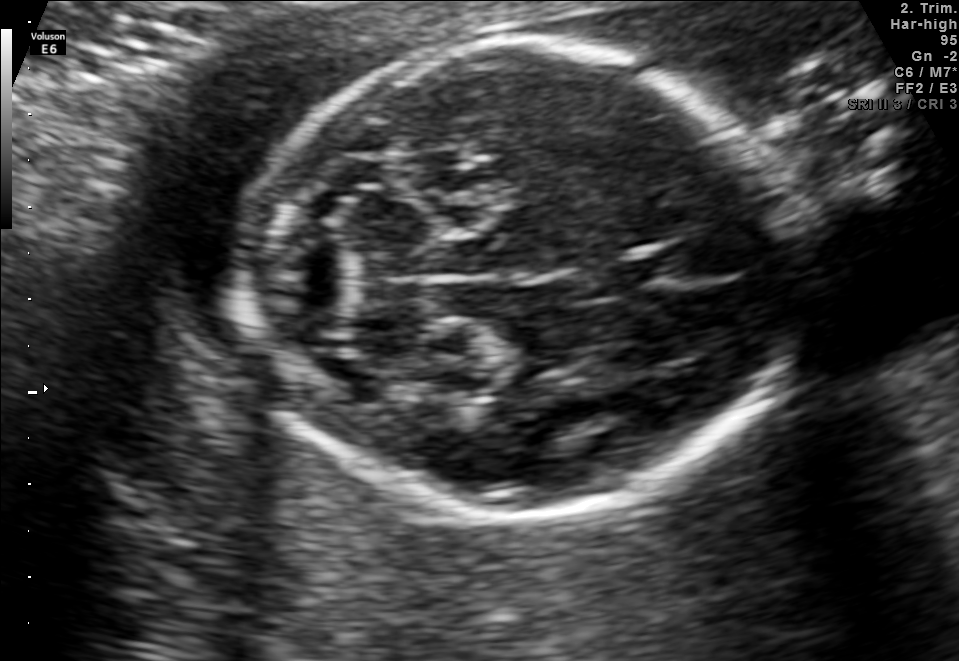
Fetal brain, trans-cerebellum plane. Where is the fetal head?

Head bounding box: [244,40,793,517]